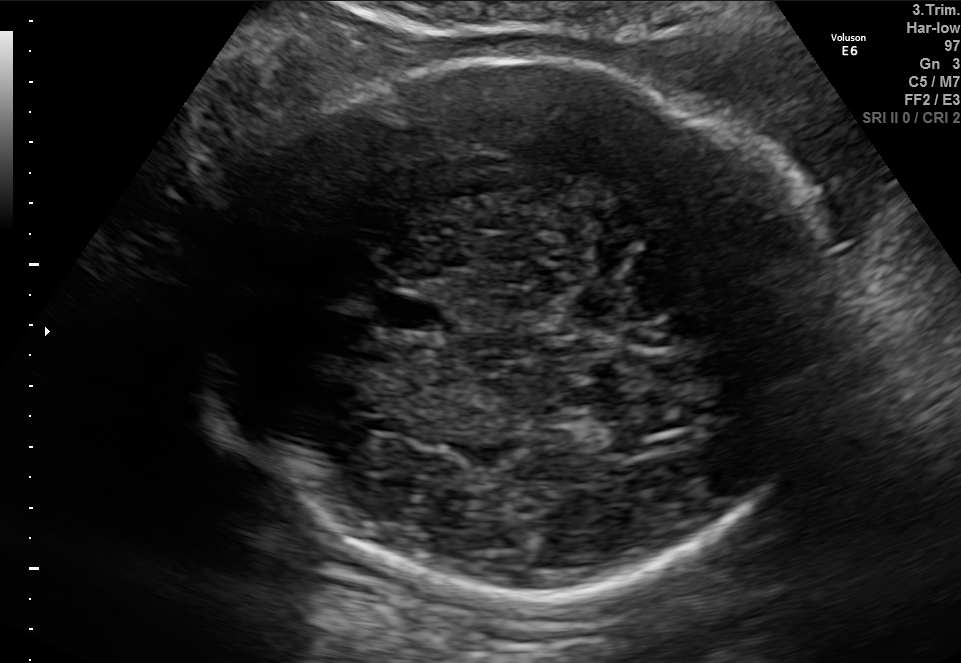
Fetal brain, trans-thalamic plane. Locate the fetal head.

Head: [197,56,838,593]